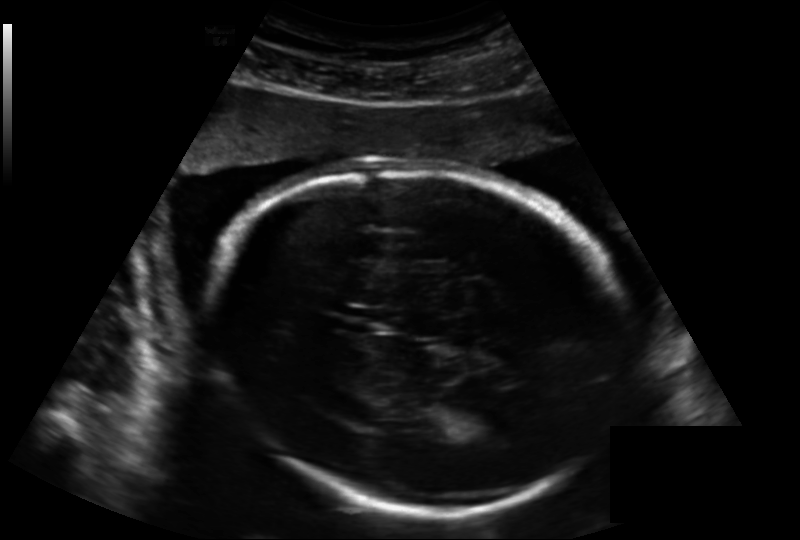
Fetal head ultrasound. Image width: 150.3 mm. Locate the fetal head and, if visible, the cavum septum pellucidum (CSP) and lateral ventricle (LV). Give bounding boxes as [x1,y1,x2,y2].

Head: [204,167,632,510]